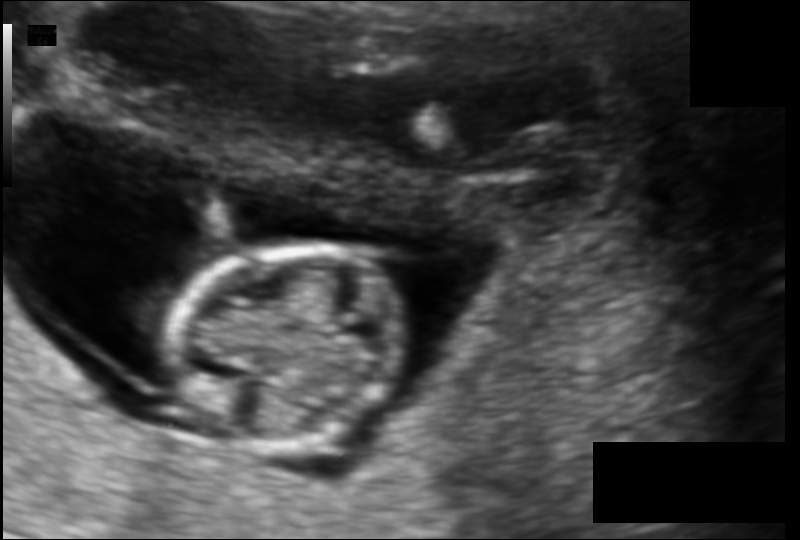
In this fetal head ultrasound, give the bounding box of the fetal head. Image width: 83.9 mm.

[165,244,405,443]